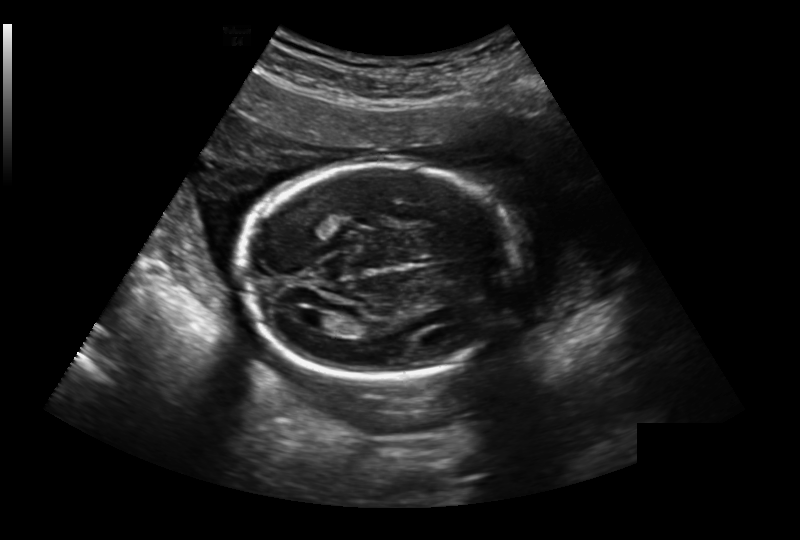
From this fetal ultrasound, estimate the head circumference (image width 188.5 mm).

Head circumference: 189.1 mm.